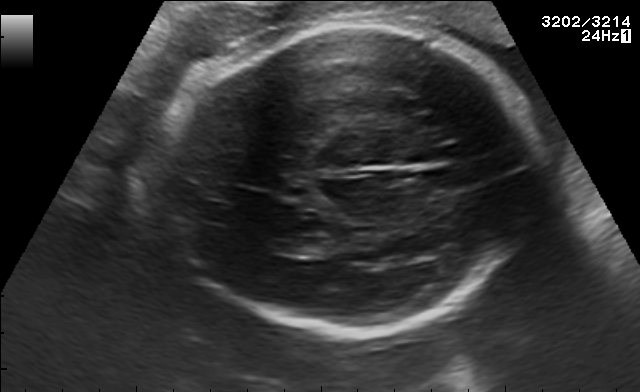
Fetal brain, trans-thalamic plane. Where is the lateral ventricle?

Lateral ventricle bounding box: [277,236,331,256]